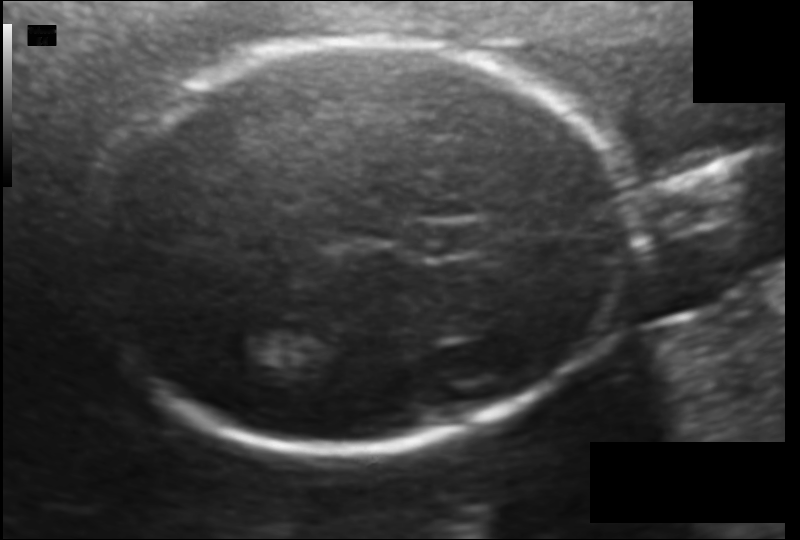
Estimate the fetal head circumference from this 2D ultrasound.

Head circumference: 176.3 mm (image width 90.8 mm).